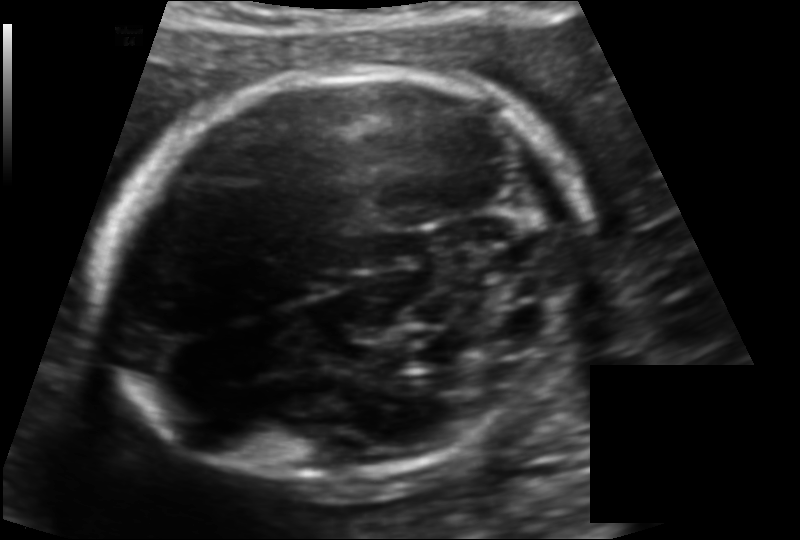
Fetal head ultrasound. Image width: 100.1 mm. Give [x1,y1,x2,y2] bounding boxes for each visible structure among: fetal head, CSP, LV.

Head: [103,66,586,487]